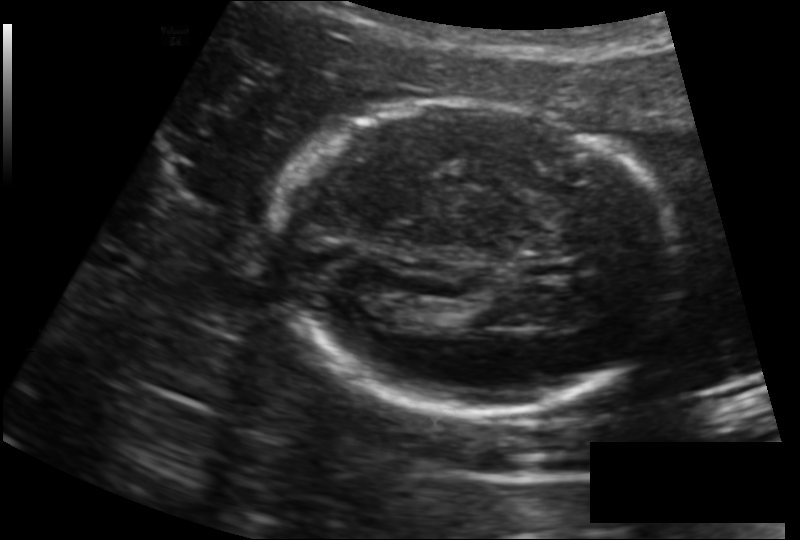
Fetal head ultrasound. Image width: 125.2 mm. Locate the fetal head and, if visible, the cavum septum pellucidum (CSP) and lateral ventricle (LV). Give bounding boxes as [x1,y1,x2,y2].

Head: [275,105,673,413]